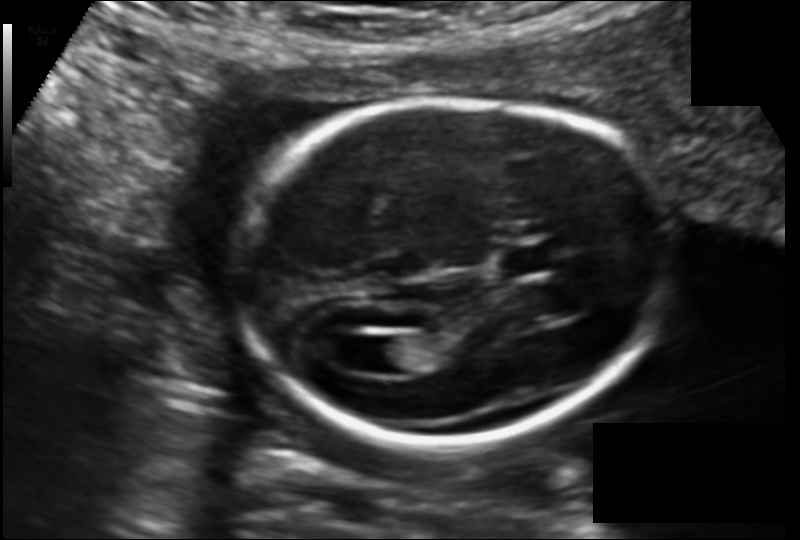
Fetal head ultrasound. Image width: 107.8 mm. Where is the fetal head?

Head bounding box: [238,98,669,444]